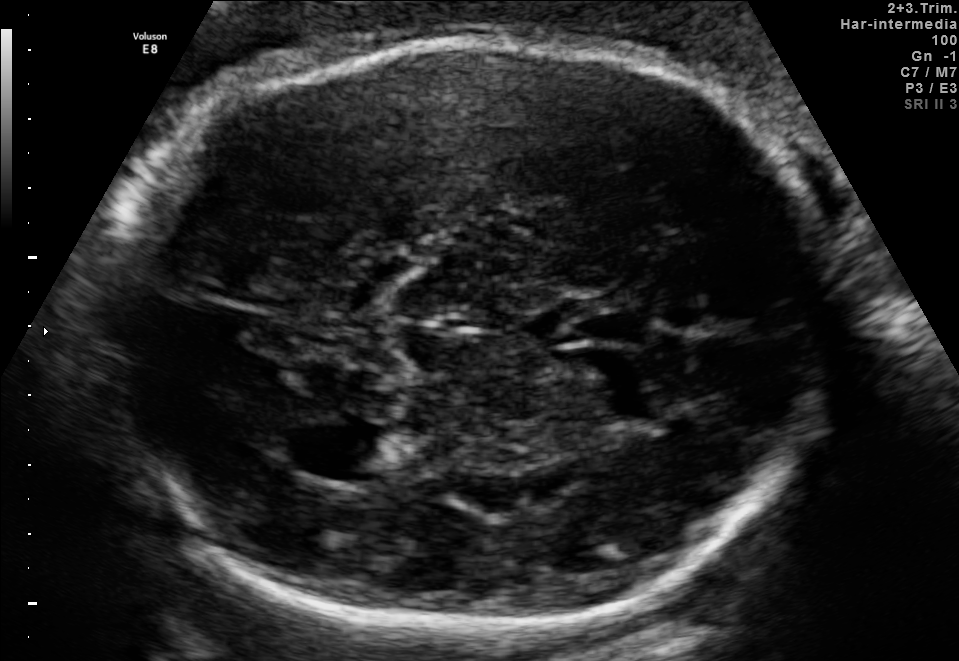
Fetal brain, trans-thalamic plane. Where is the fetal head?

Head bounding box: [91,37,834,630]